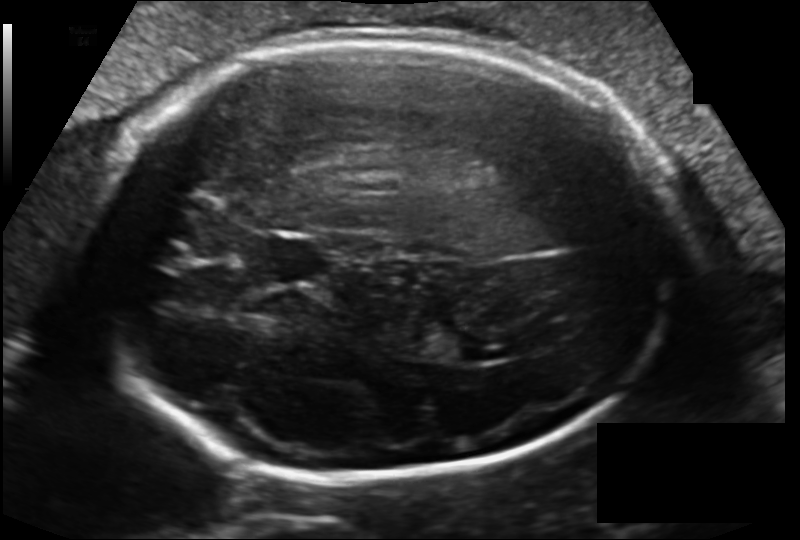
Fetal head ultrasound. Image width: 129.6 mm. Where is the fetal head?

Head bounding box: [90,36,677,478]